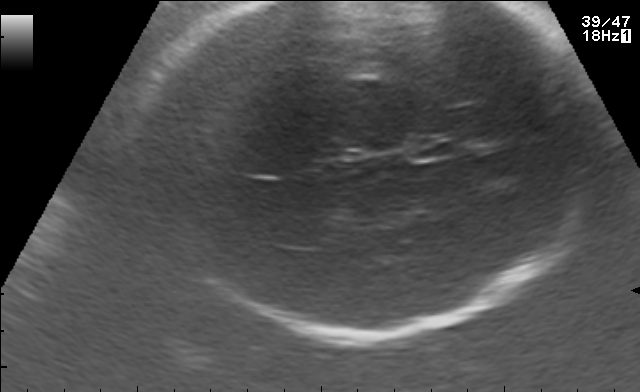
Fetal brain, trans-thalamic plane. Where is the fetal head?

Head bounding box: [121,2,602,330]